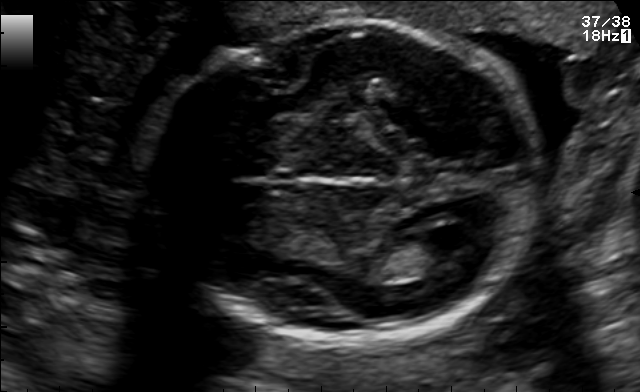
Fetal brain, trans-ventricular plane. Give [x1,y1,x2,y2] bounding boxes for each visible structure among: fetal head, CSP, LV.

Head: [141,9,553,351]
CSP: [273,174,297,190]
Lateral ventricle: [422,215,491,257]